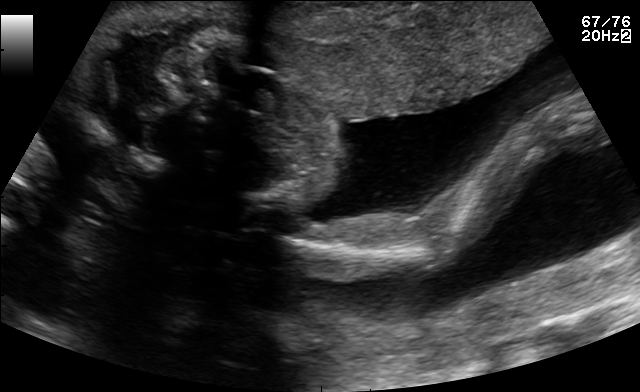
This is a 2D ultrasound frame. Does it show fetal abdomen, fetal brain, fetal femur, fetal thorax, maternal cervix, or other? If it's fetal brain and one of the three standard brain planes (trans-thalamic, trans-cerebellum, trans-ventricular), name which.

Other